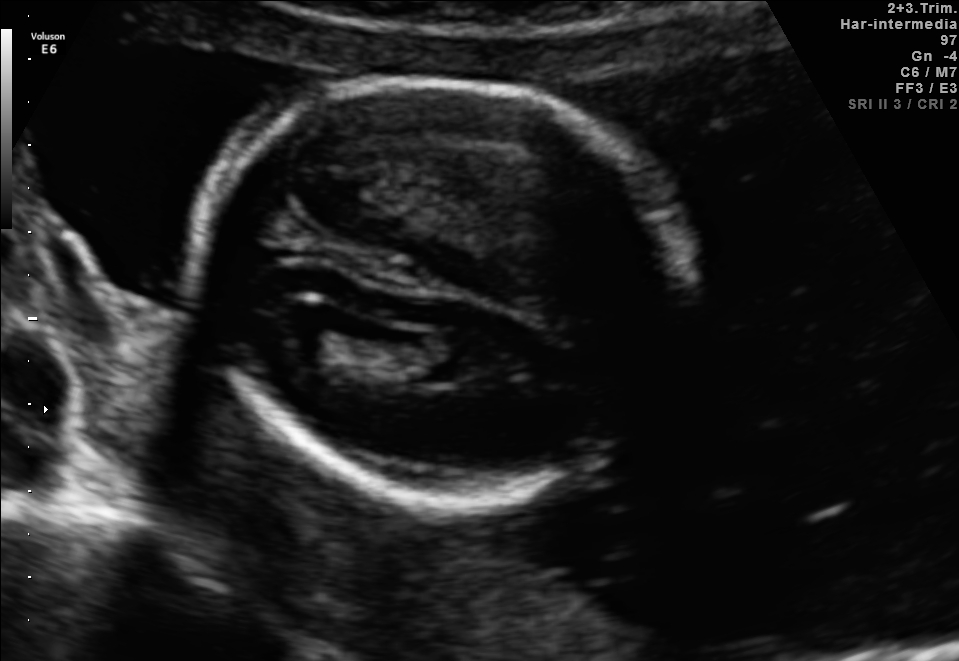
Fetal brain, trans-ventricular plane. Locate the fetal head.

Head: [181,69,716,512]